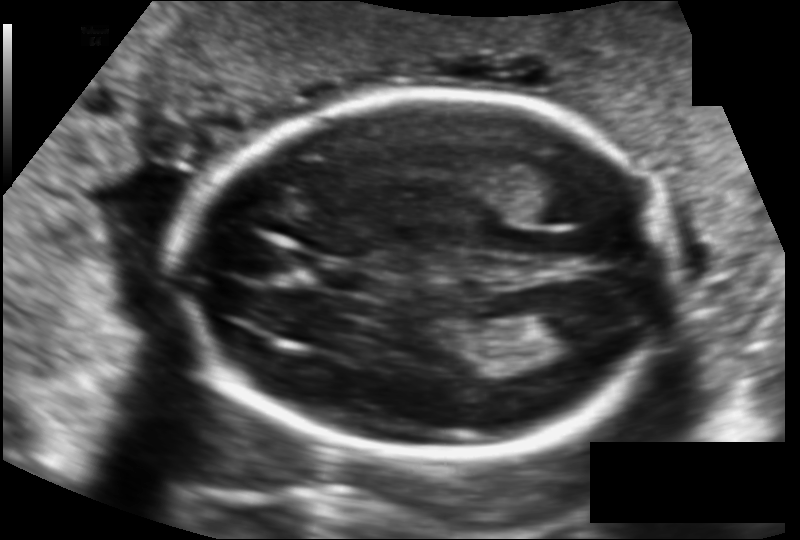
Fetal head ultrasound. Image width: 98.9 mm. Where is the fetal head?

Head bounding box: [177,95,673,457]